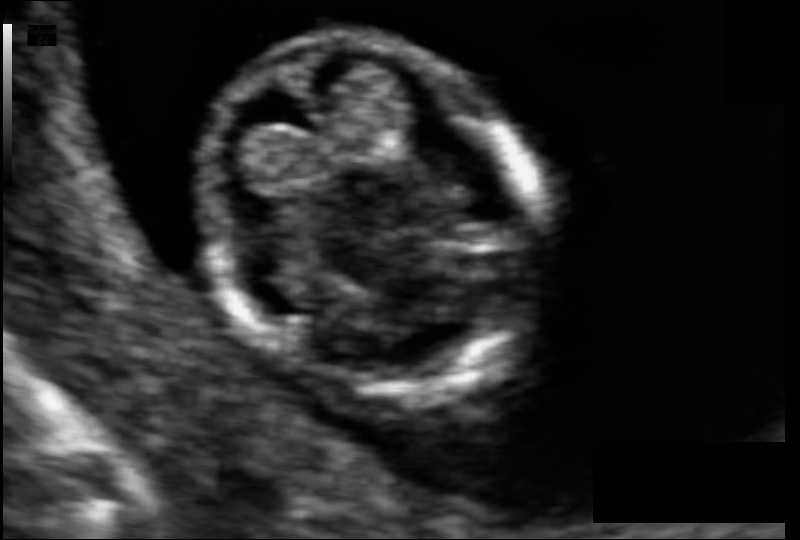
Estimate the fetal head circumference from this 2D ultrasound. Image width: 50.8 mm.

Head circumference: 74.1 mm.